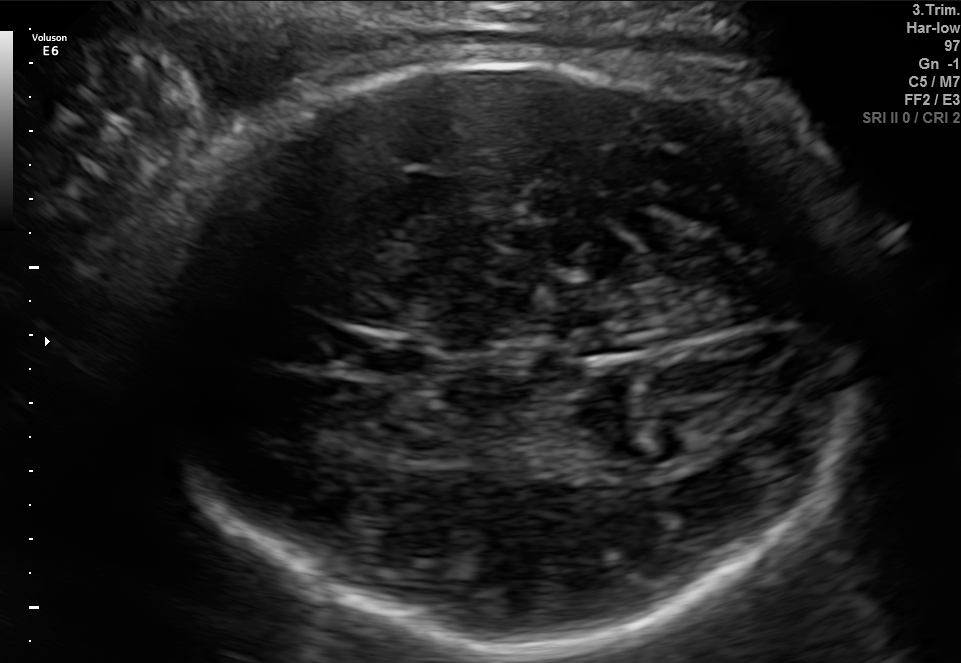
Fetal brain, trans-thalamic plane. Give [x1,y1,x2,y2] bounding boxes for each visible structure among: fetal head, CSP, LV.

Head: [153,61,856,652]
CSP: [334,329,431,385]